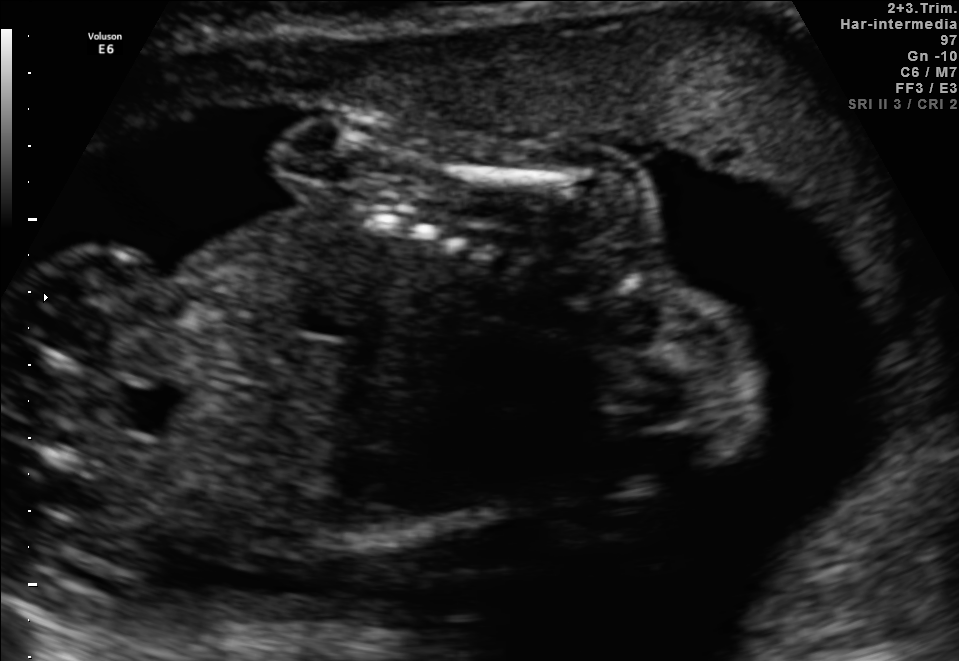
This is a 2D ultrasound frame. Does it show fetal abdomen, fetal brain, fetal femur, fetal thorax, maternal cervix, or other? If it's fetal brain and one of the three standard brain planes (trans-thalamic, trans-cerebellum, trans-ventricular), name which.

Other